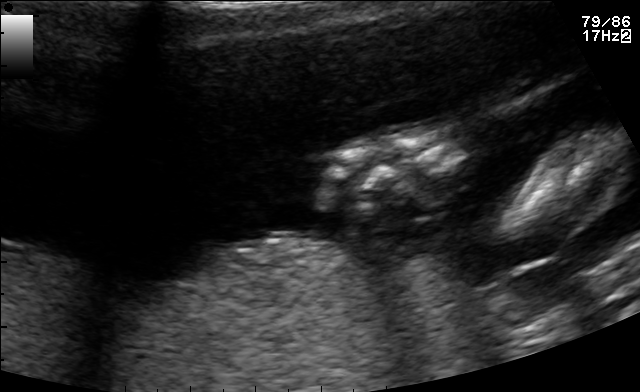
Classify this ultrasound image as one of these — fetal abdomen, fetal brain, fetal femur, fetal thorax, maternal cervix, or other. If it's fetal brain and one of the three standard brain planes (trans-thalamic, trans-cerebellum, trans-ventricular), name which.

Other